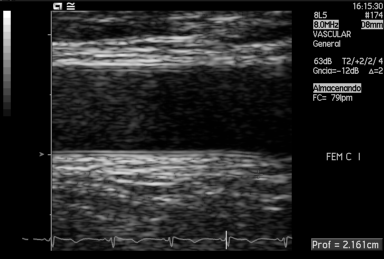
Which standard ultrasound plane is shown: fetal abdomen, fetal brain, fetal femur, fetal thorax, maternal cervix, or other? If it's fetal brain and one of the three standard brain planes (trans-thalamic, trans-cerebellum, trans-ventricular), name which.

Other